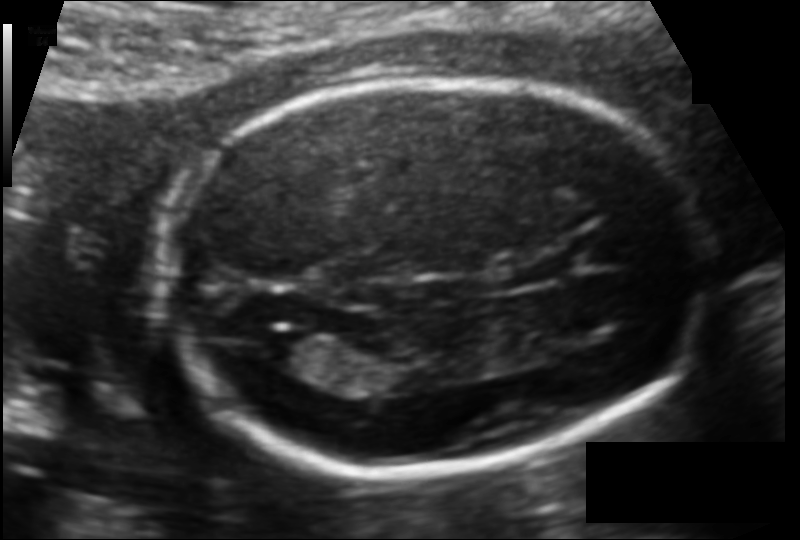
In this fetal head ultrasound, give the bounding box of the cavum septum pellucidum. Image width: 87.1 mm.

[513,254,564,287]